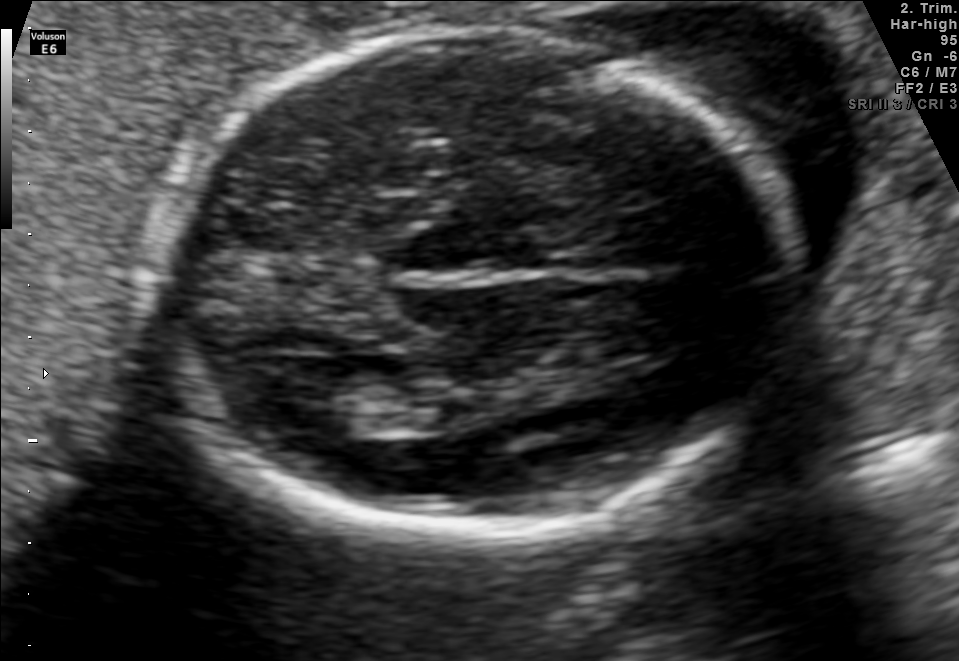
Fetal brain, trans-thalamic plane. Where is the fetal head?

Head bounding box: [157,32,802,531]